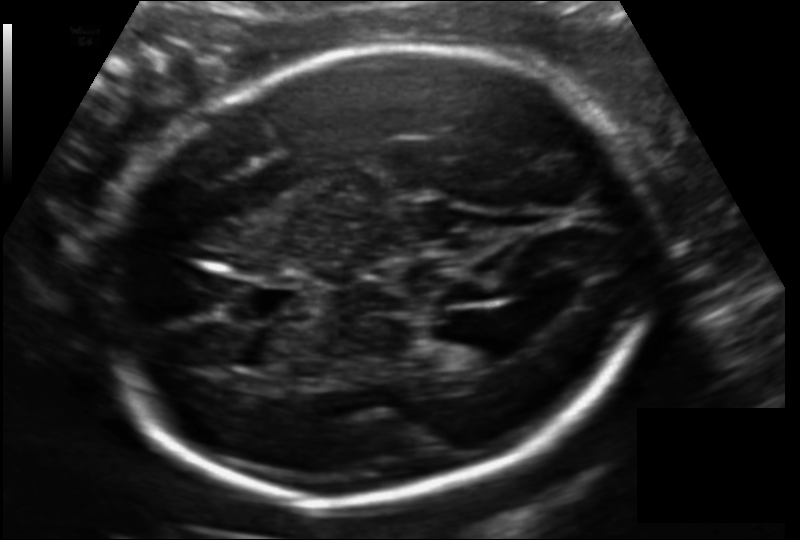
Fetal head ultrasound. Image width: 111.6 mm. Where is the cavum septum pellucidum?

CSP bounding box: [238,277,311,325]